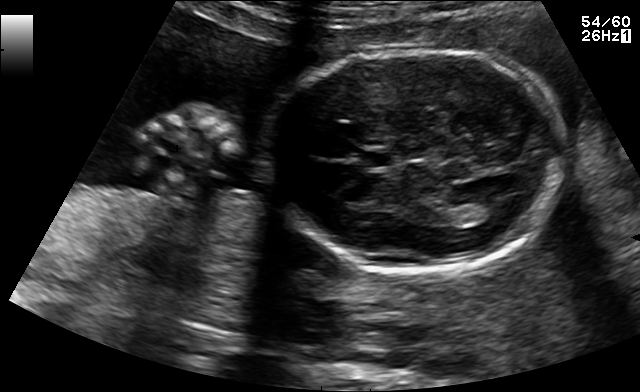
Fetal brain, trans-thalamic plane. Where is the cavum septum pellucidum?

CSP bounding box: [362,151,395,168]